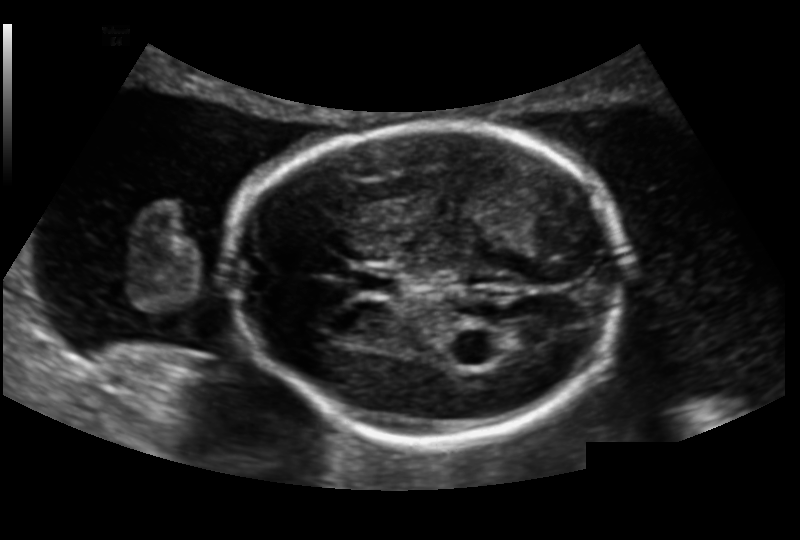
Fetal head ultrasound. Image width: 121.1 mm. Give [x1,y1,x2,y2] bounding boxes for each visible structure among: fetal head, CSP, LV.

Head: [229,123,626,444]
CSP: [352,268,402,297]
Lateral ventricle: [496,318,553,355]